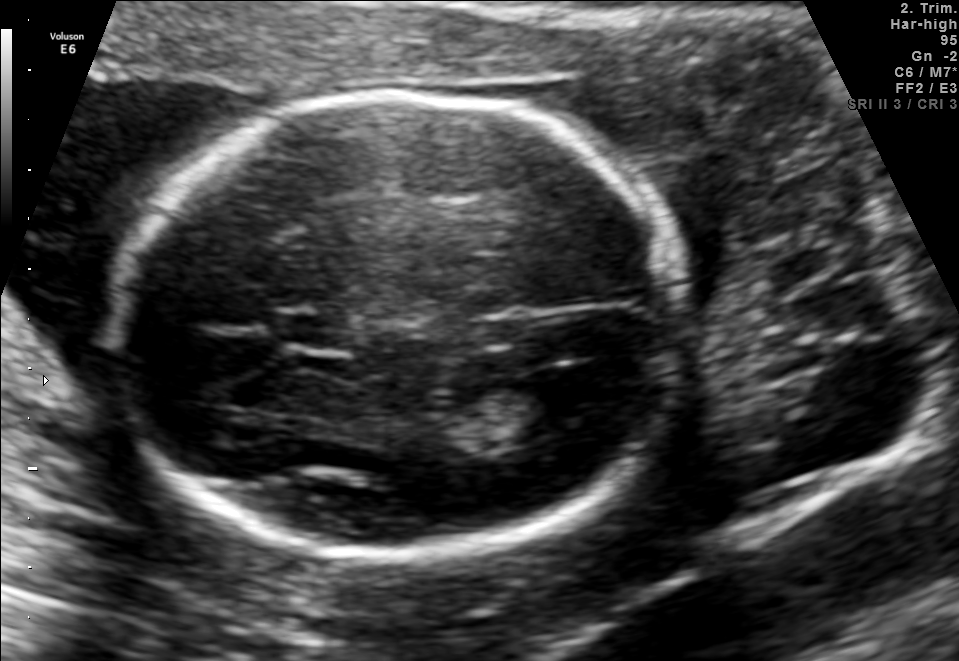
Fetal brain, trans-ventricular plane. Locate the fetal head and, if visible, the cavum septum pellucidum (CSP) and lateral ventricle (LV). Give bounding boxes as [x1,y1,x2,y2].

Head: [103,86,700,567]
CSP: [269,309,364,354]
Lateral ventricle: [503,352,618,443]